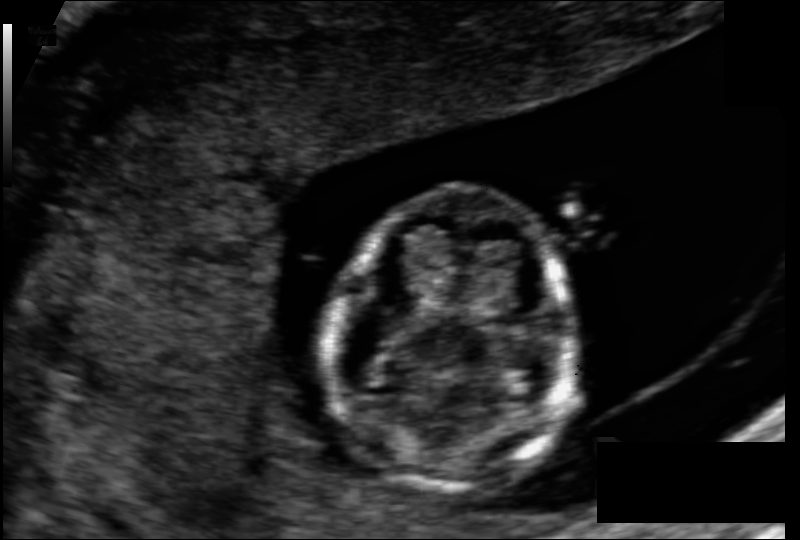
Fetal head ultrasound. Image width: 77.7 mm. Locate the fetal head and, if visible, the cavum septum pellucidum (CSP) and lateral ventricle (LV). Give bounding boxes as [x1,y1,x2,y2].

Head: [329,190,570,493]